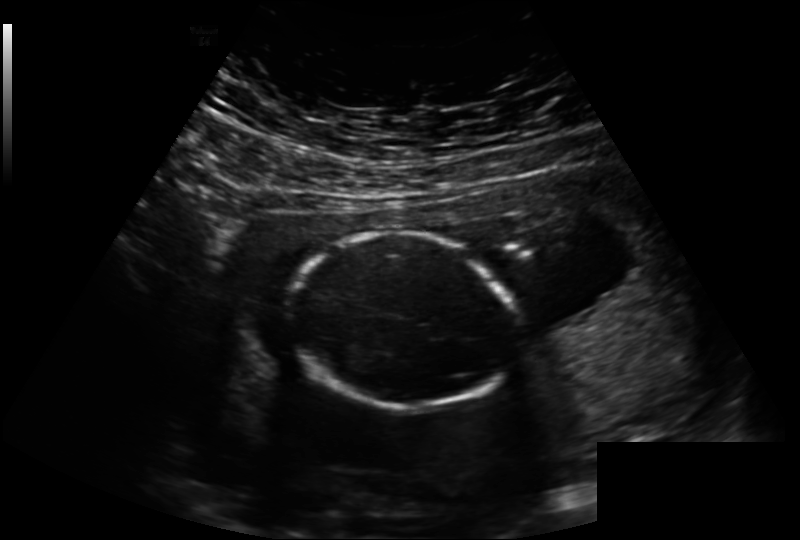
Estimate the fetal head circumference from this 2D ultrasound. Image width: 177.0 mm.

Head circumference: 146.7 mm.